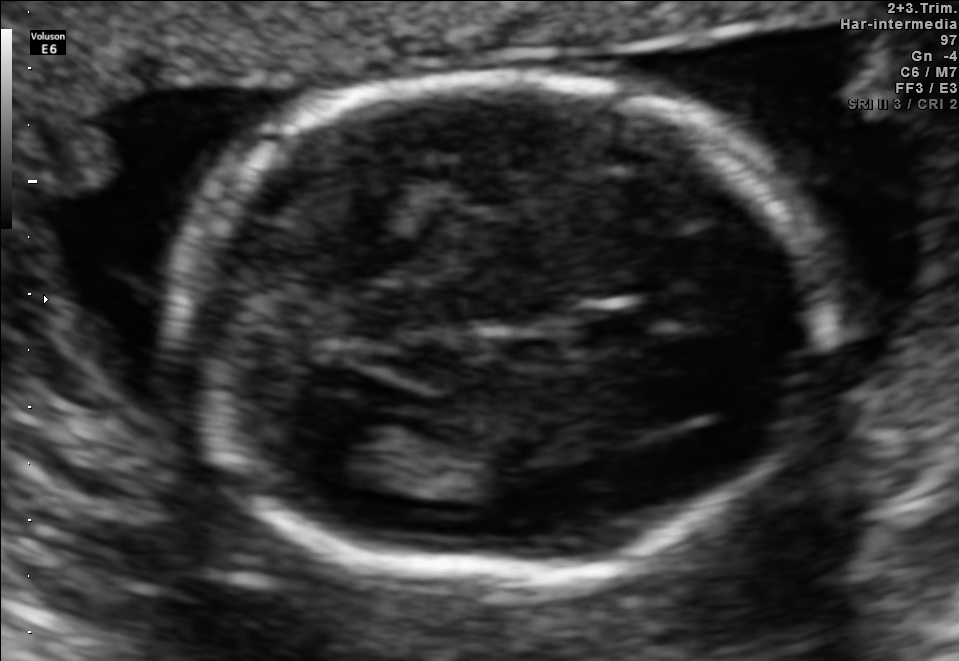
In this fetal brain, trans-thalamic plane, give the bounding box of the lateral ventricle.

[316,405,436,494]